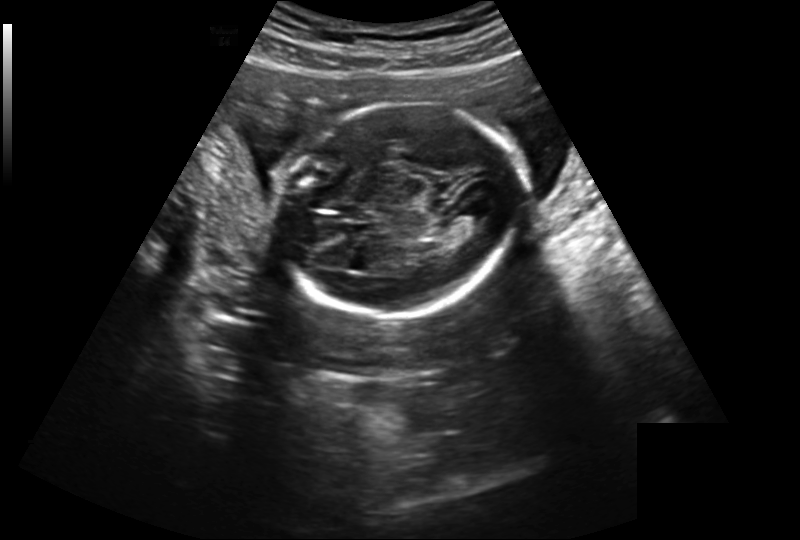
Fetal head ultrasound. Image width: 191.4 mm. Locate the fetal head.

Head: [280,100,521,319]